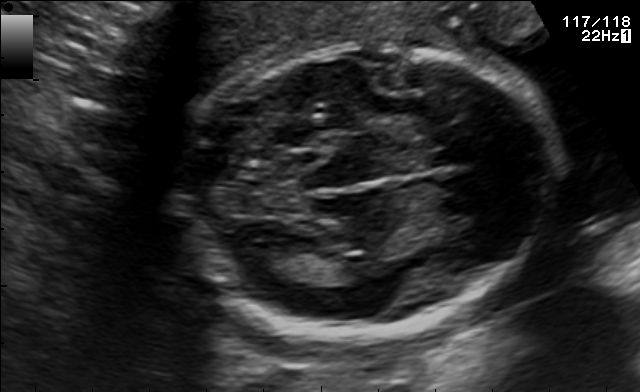
Which standard ultrasound plane is shown: fetal abdomen, fetal brain, fetal femur, fetal thorax, maternal cervix, or other? If it's fetal brain and one of the three standard brain planes (trans-thalamic, trans-cerebellum, trans-ventricular), name which.

Fetal brain (trans-thalamic plane)